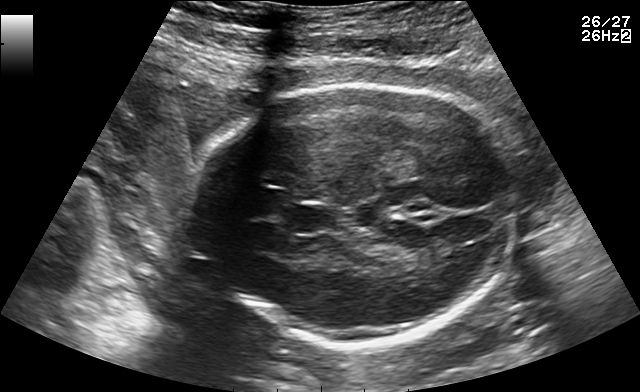
Fetal brain, trans-thalamic plane. Where is the fetal head?

Head bounding box: [185,85,519,348]